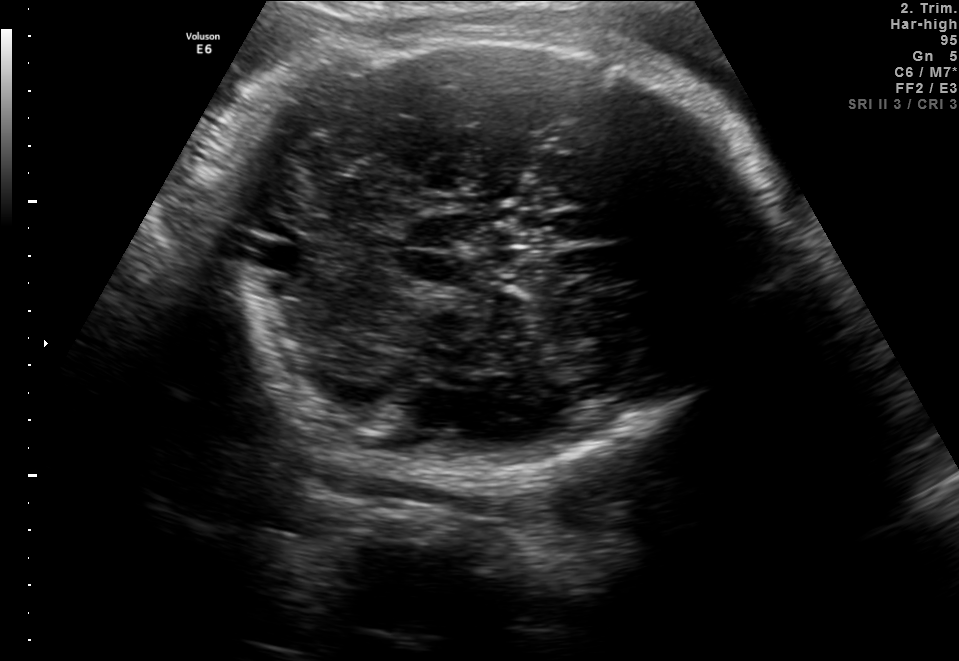
Fetal brain, trans-cerebellum plane. Locate the fetal head and, if visible, the cavum septum pellucidum (CSP) and lateral ventricle (LV). Give bounding boxes as [x1,y1,x2,y2].

Head: [217,28,778,475]